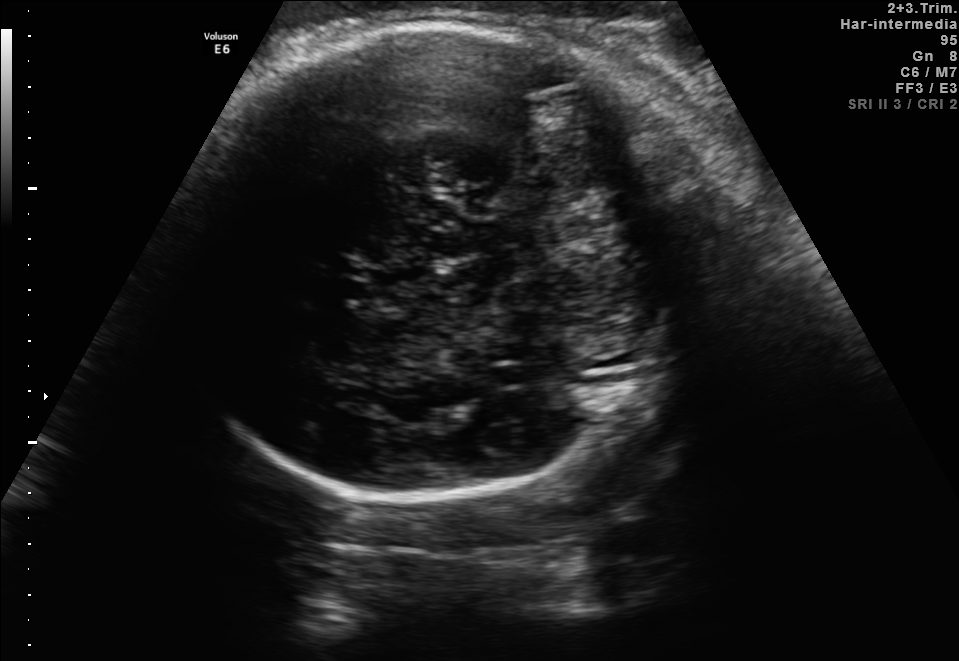
Fetal brain, trans-cerebellum plane. Locate the fetal head.

Head: [172,21,687,500]